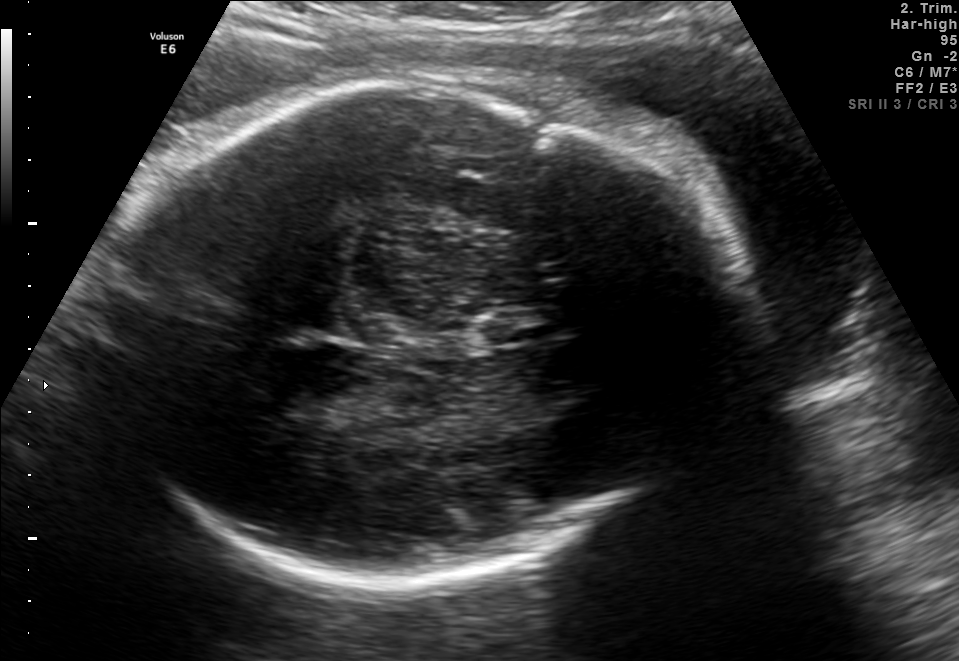
Fetal brain, trans-thalamic plane. Give [x1,y1,x2,y2] bounding boxes for each visible structure among: fetal head, CSP, LV.

Head: [82,83,739,580]